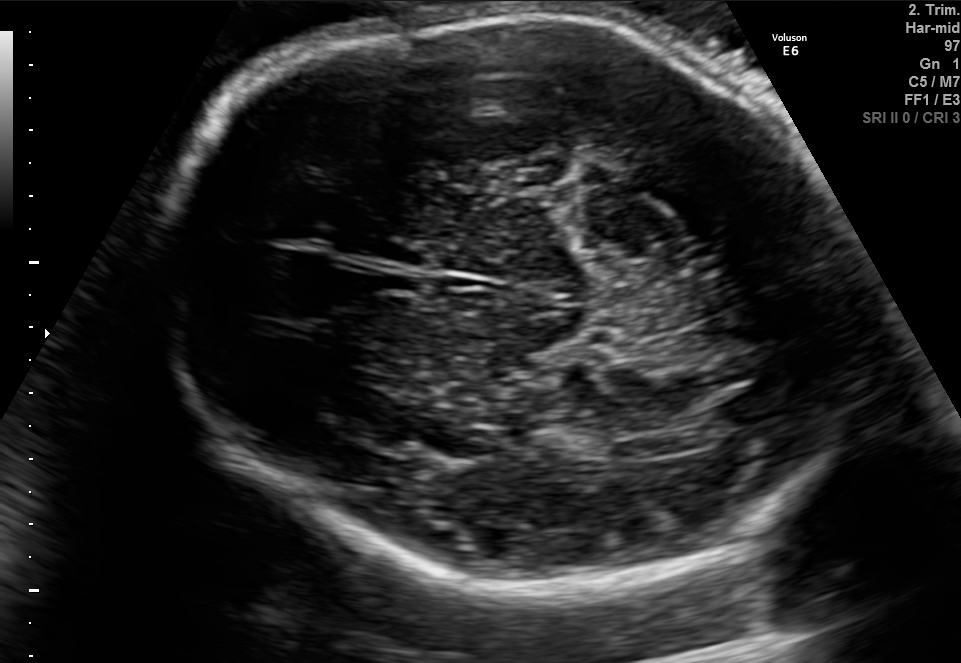
Fetal brain, trans-thalamic plane. Locate the fetal head and, if visible, the cavum septum pellucidum (CSP) and lateral ventricle (LV). Give bounding boxes as [x1,y1,x2,y2].

Head: [146,13,861,584]